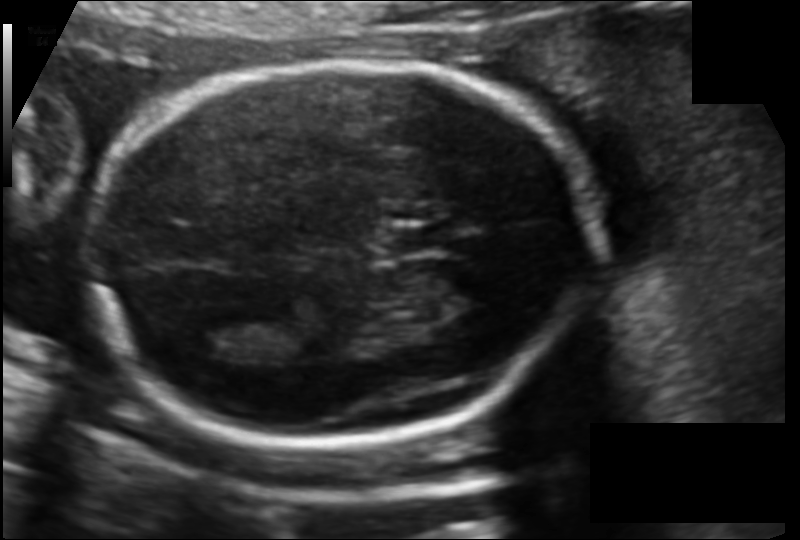
In this fetal head ultrasound, give the bounding box of the lateral ventricle. Image width: 96.2 mm.

[185,323,251,360]